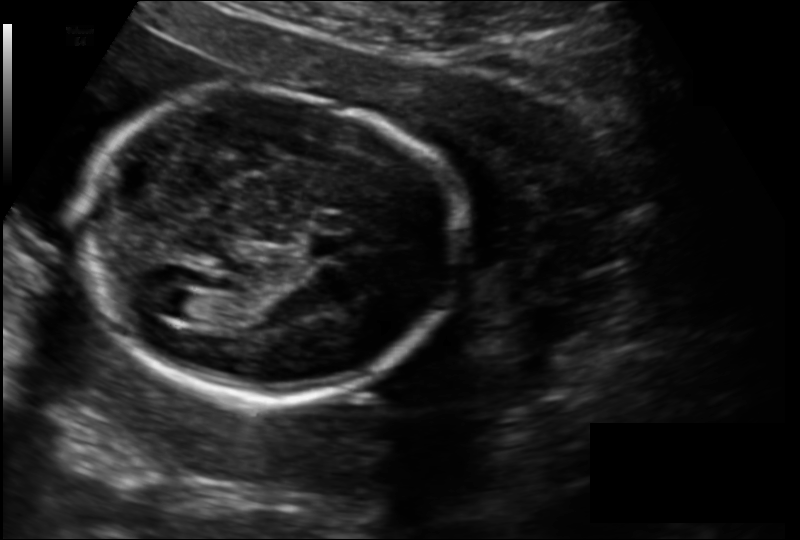
Fetal head ultrasound. Image width: 119.1 mm. Where is the lateral ventricle?

Lateral ventricle bounding box: [158,287,202,322]